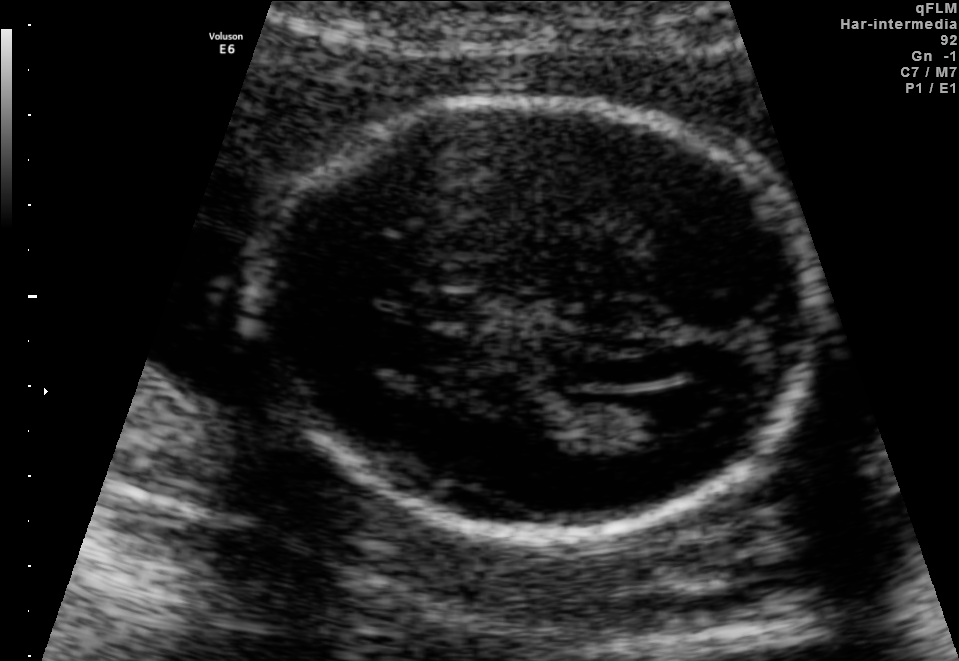
Fetal brain, trans-ventricular plane. Locate the fetal head.

Head: [238,91,829,544]